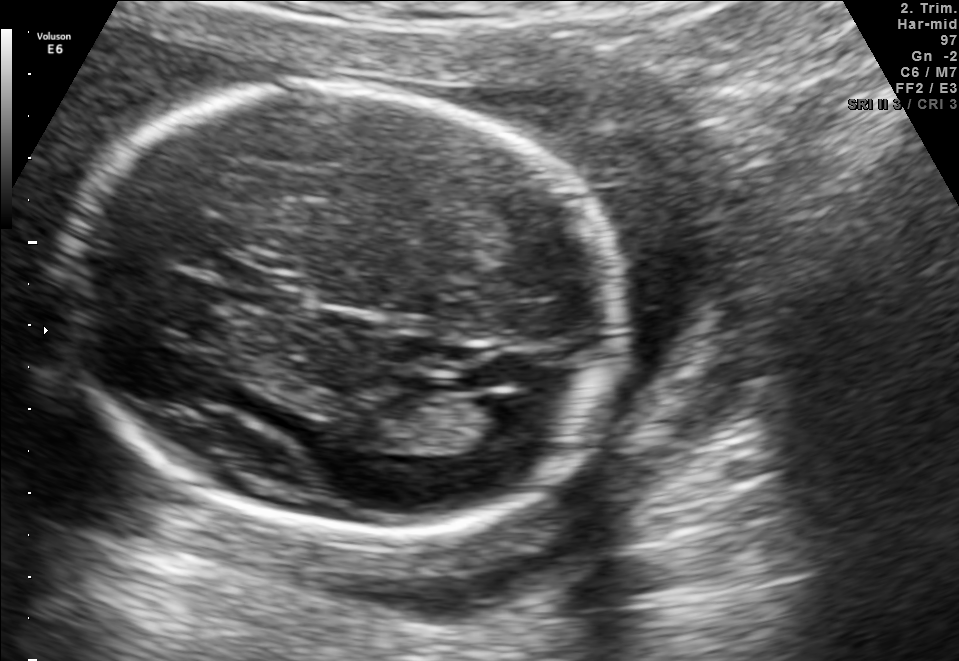
Fetal brain, trans-ventricular plane. Locate the lateral ventricle.

Lateral ventricle: [478,388,558,443]